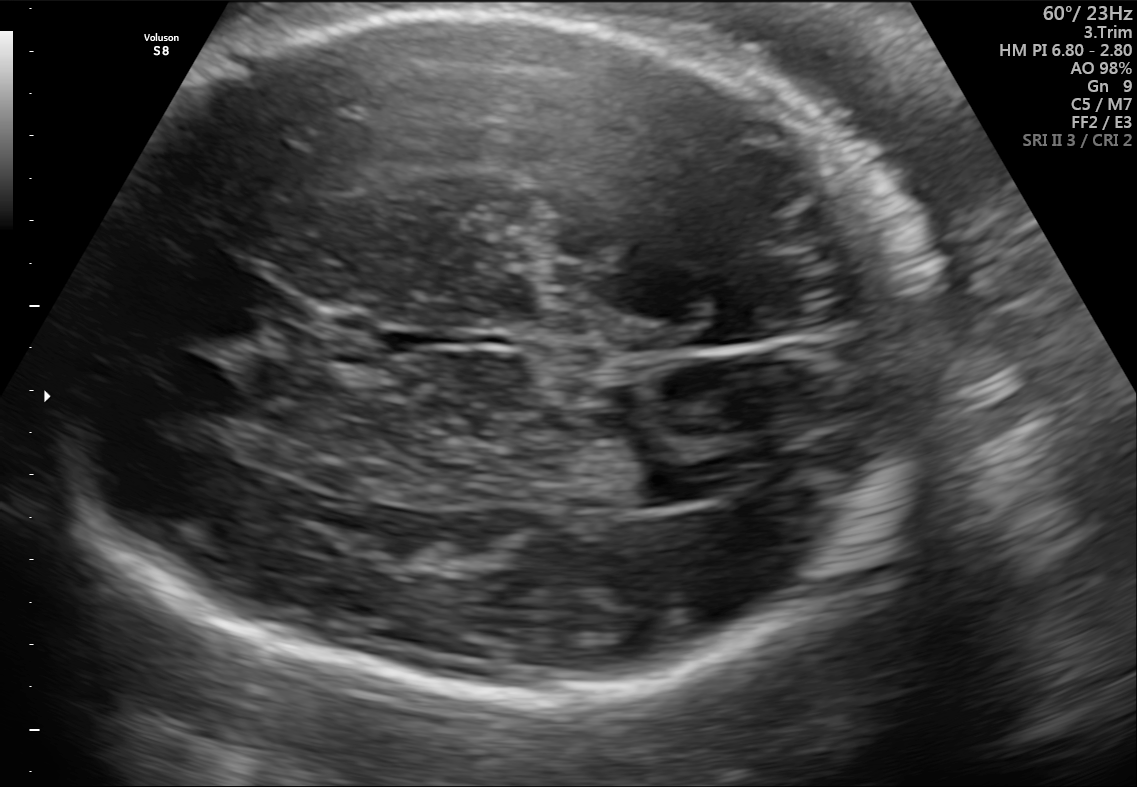
In this fetal brain, trans-ventricular plane, give bounding boxes for the head outline, cavum septum pellucidum (CSP), and lateral ventricle (LV), where visible.

Head: [76,8,928,693]
CSP: [379,333,423,353]
Lateral ventricle: [627,463,702,507]